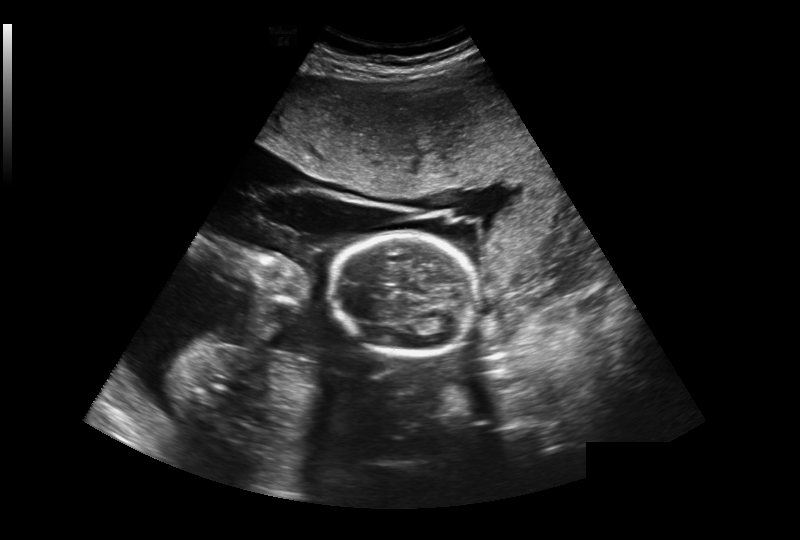
What is the fetal head circumference? Image width is 314.6 mm.

172.7 mm